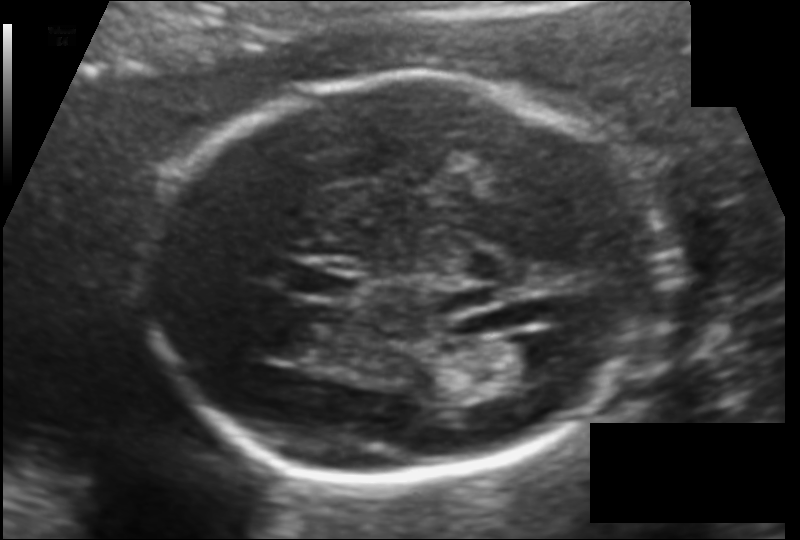
Fetal head ultrasound. Image width: 95.9 mm. Where is the cavum septum pellucidum?

CSP bounding box: [286,263,360,306]